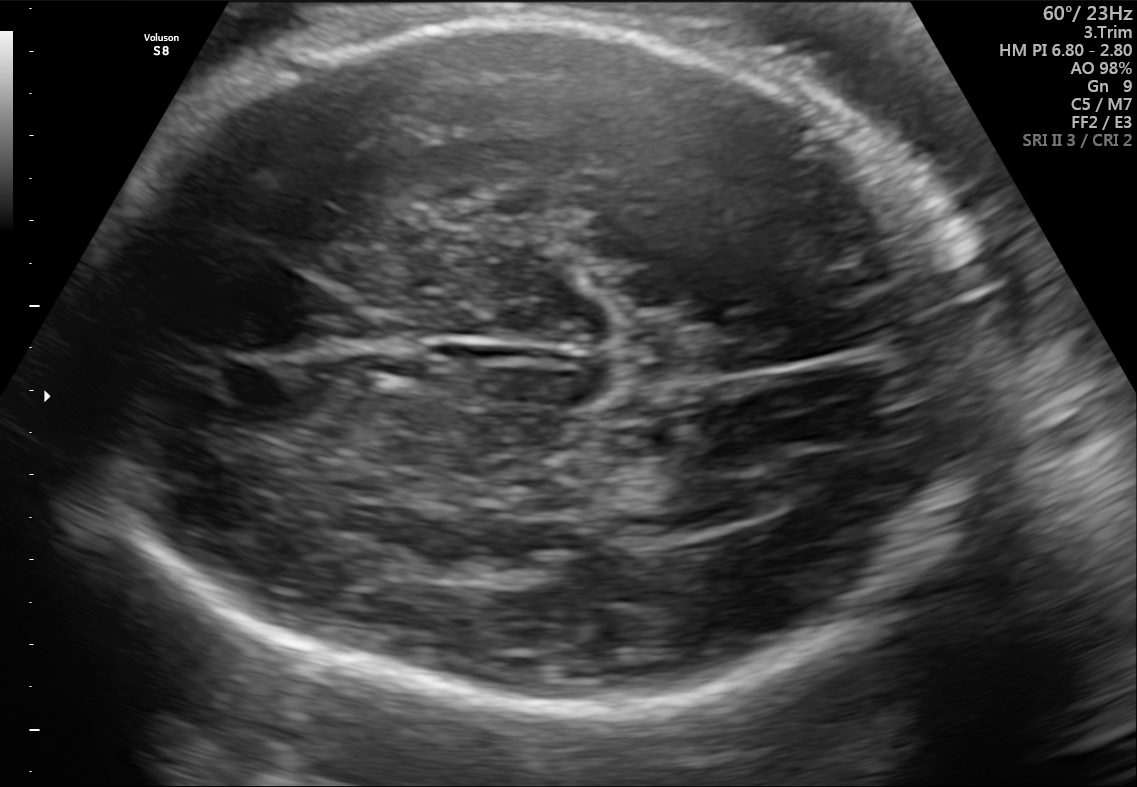
In this fetal brain, trans-thalamic plane, give the bounding box of the fetal head.

[87,23,977,712]